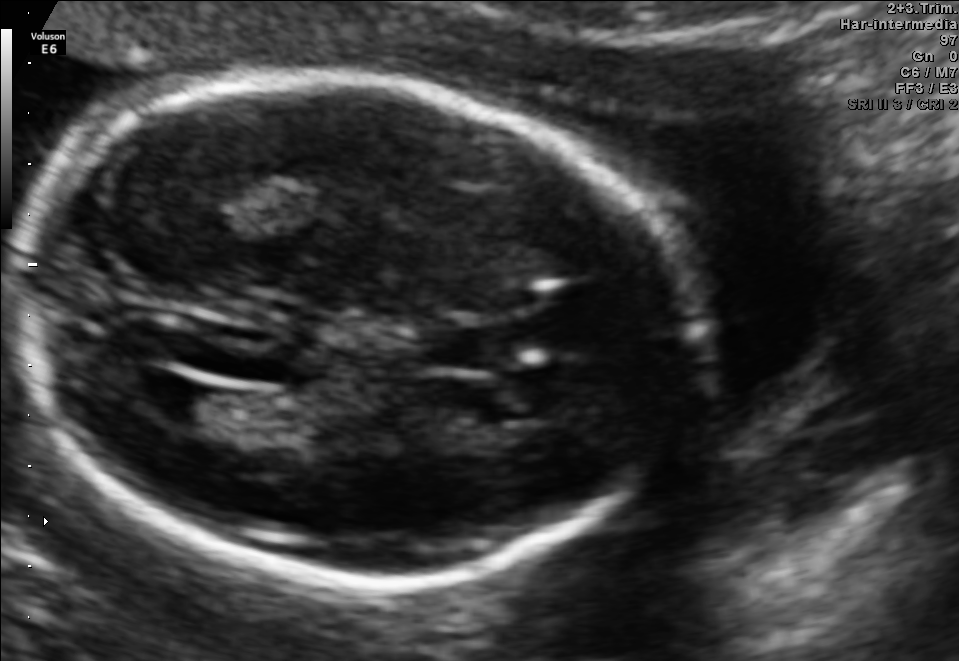
In this fetal brain, trans-ventricular plane, give the bounding box of the cavum septum pellucidum.

[429,329,499,368]